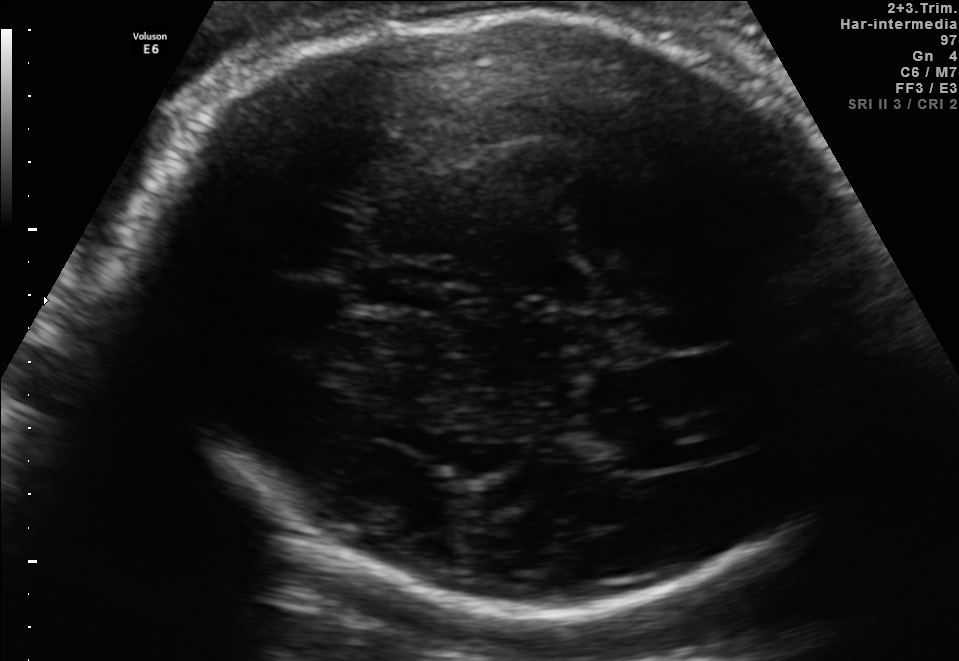
Fetal brain, trans-thalamic plane. Locate the cavum septum pellucidum.

CSP: [352,264,443,308]